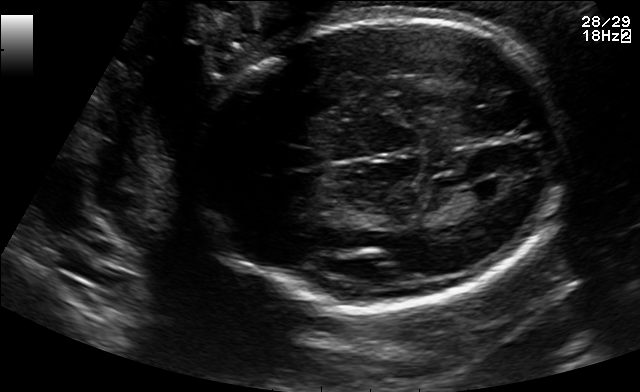
Classify this ultrasound image as one of these — fetal abdomen, fetal brain, fetal femur, fetal thorax, maternal cervix, or other. If it's fetal brain and one of the three standard brain planes (trans-thalamic, trans-cerebellum, trans-ventricular), name which.

Fetal brain (trans-ventricular plane)